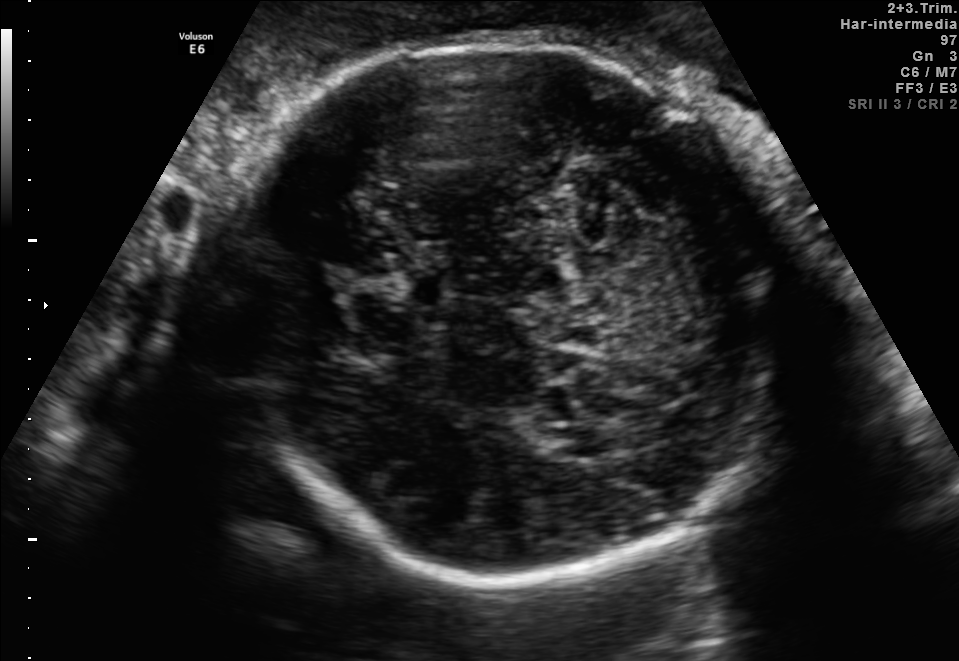
Fetal brain, trans-thalamic plane. Give [x1,y1,x2,y2] bounding boxes for each visible structure among: fetal head, CSP, LV.

Head: [218,31,765,570]